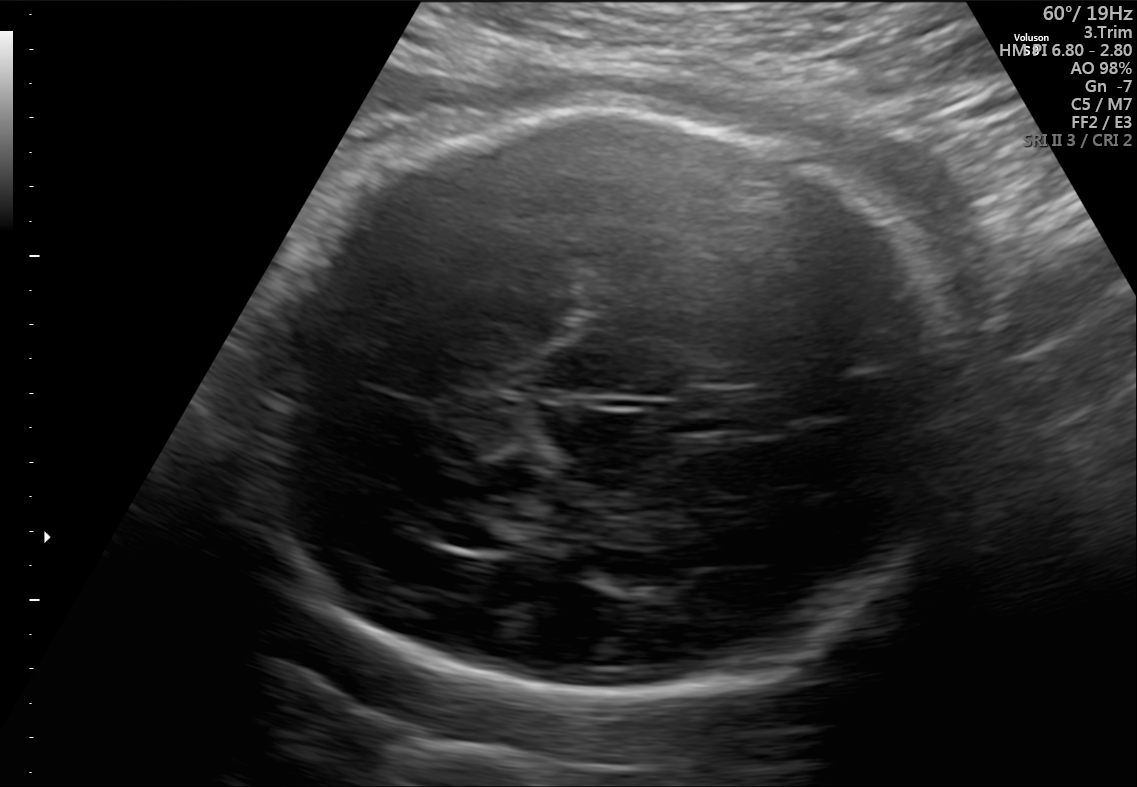
Fetal brain, trans-thalamic plane. Locate the lateral ventricle.

Lateral ventricle: [426,508,523,558]